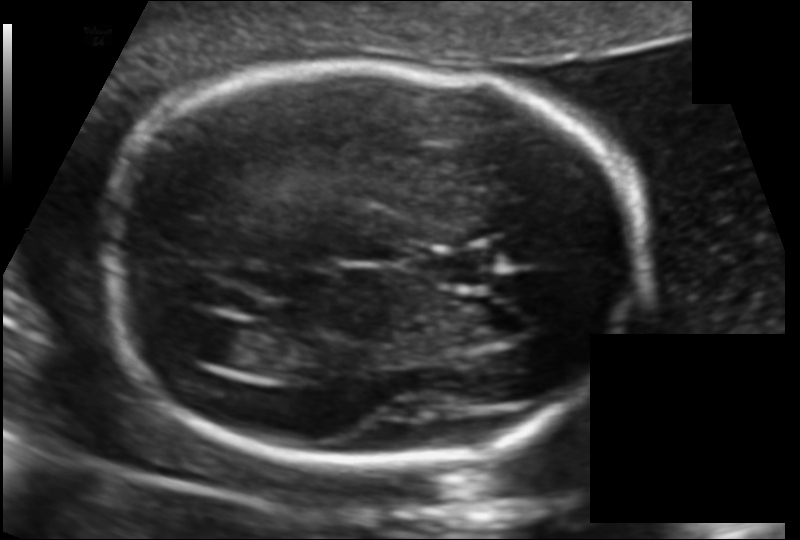
In this fetal head ultrasound, give bounding boxes for the head outline, cavum septum pellucidum (CSP), and lateral ventricle (LV), where visible. Image width: 93.9 mm.

Head: [97,65,645,461]
CSP: [423,251,496,289]
Lateral ventricle: [178,310,263,375]